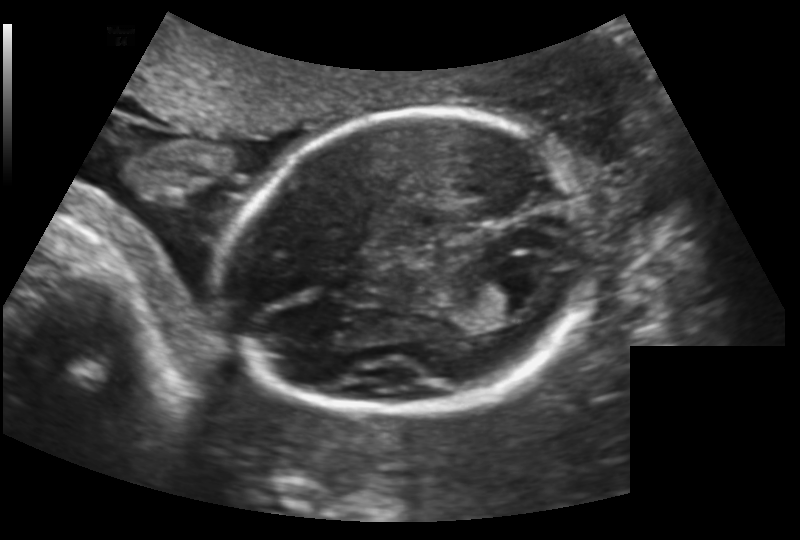
What is the fetal head circumference? Image width is 127.5 mm.

172.7 mm